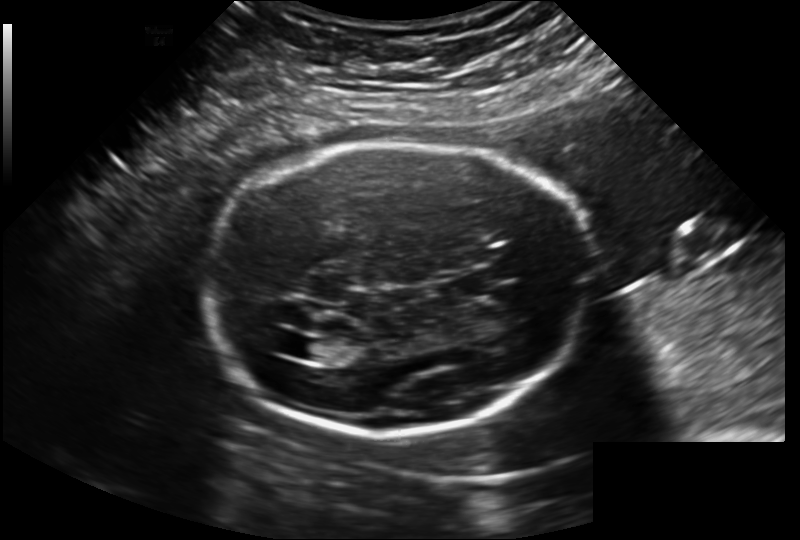
In this fetal head ultrasound, give bounding boxes for the head outline, cavum septum pellucidum (CSP), and lateral ventricle (LV), where visible. Image width: 161.6 mm.

Head: [205,141,585,433]
CSP: [435,269,491,308]
Lateral ventricle: [285,333,327,363]